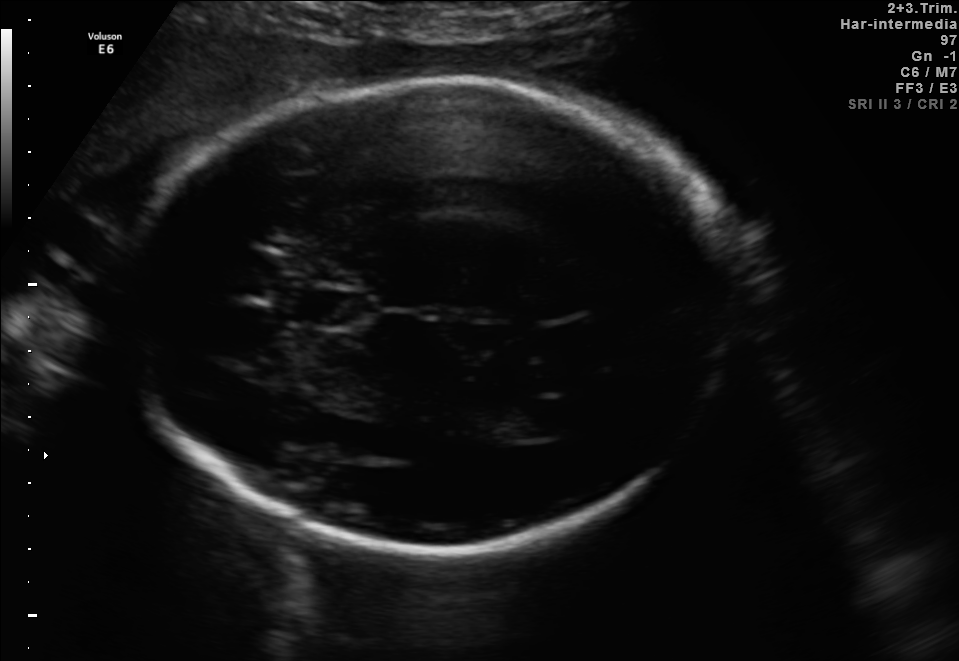
In this fetal brain, trans-thalamic plane, give bounding boxes for the head outline, cavum septum pellucidum (CSP), and lateral ventricle (LV), where visible.

Head: [123,78,734,551]
CSP: [312,290,369,327]
Lateral ventricle: [496,398,569,441]